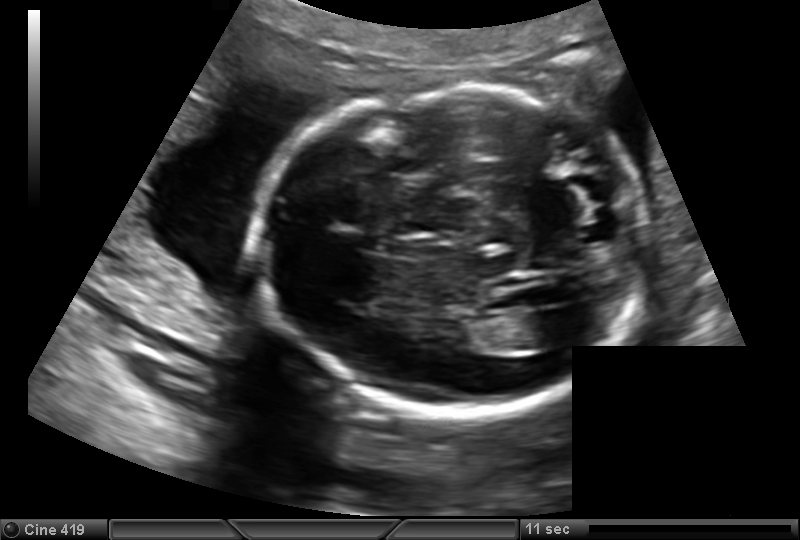
Fetal head ultrasound. Image width: 120.7 mm. Where is the lateral ventricle?

Lateral ventricle bounding box: [515,309,573,351]